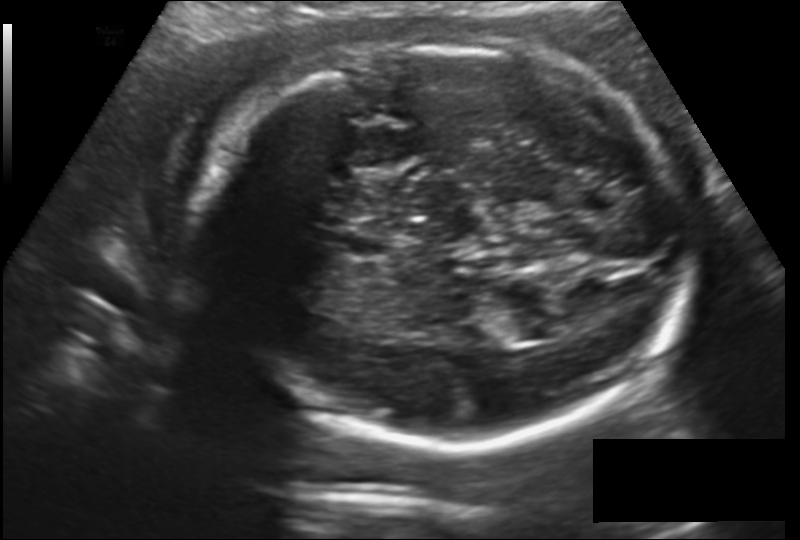
Fetal head ultrasound. Image width: 142.0 mm. Locate the fetal head.

Head: [195,47,697,445]